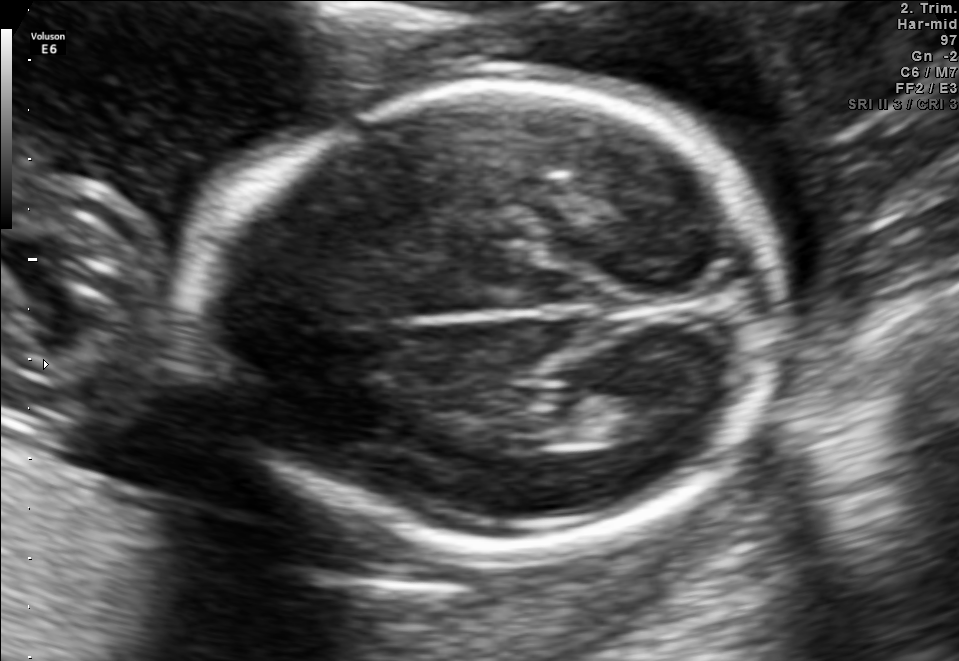
Fetal brain, trans-thalamic plane. Where is the fetal head?

Head bounding box: [180,80,789,553]